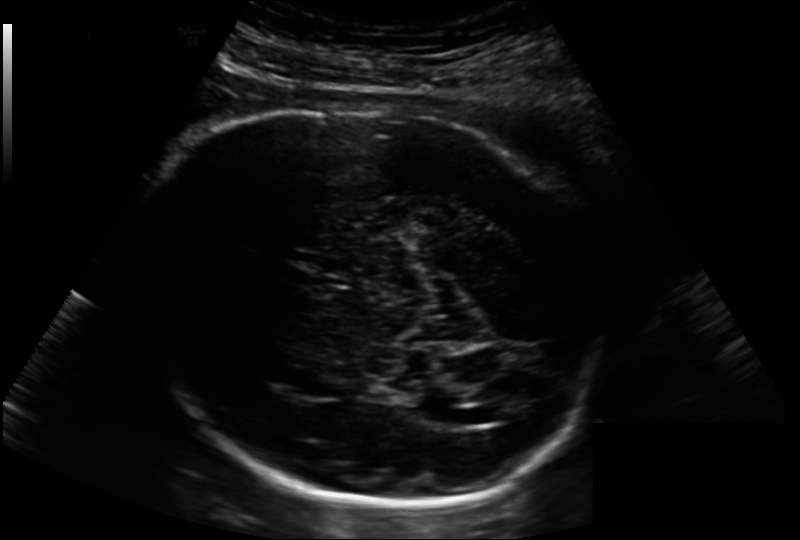
What is the fetal head circumference? Image width is 161.6 mm.

284.2 mm